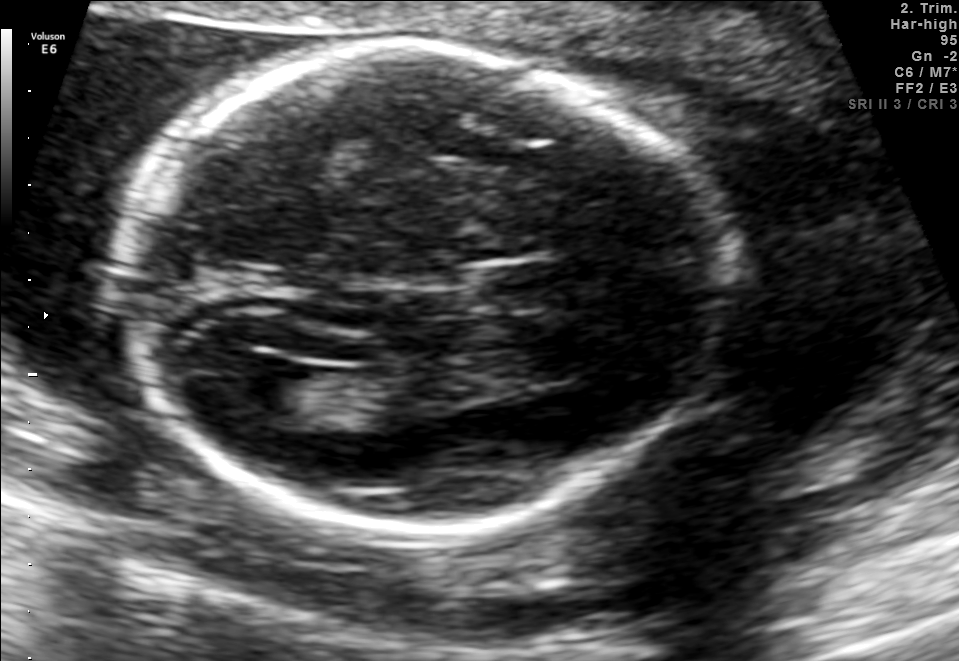
Fetal brain, trans-ventricular plane. Give [x1,y1,x2,y2] bounding boxes for each visible structure among: fetal head, CSP, LV.

Head: [106,33,747,548]
CSP: [480,261,553,310]
Lateral ventricle: [221,359,313,418]